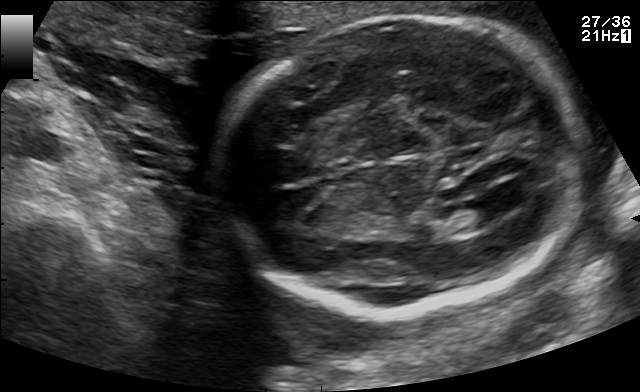
In this fetal brain, trans-ventricular plane, give bounding boxes for the head outline, cavum septum pellucidum (CSP), and lateral ventricle (LV), where visible.

Head: [212,11,595,319]
CSP: [313,161,359,189]
Lateral ventricle: [467,183,524,224]